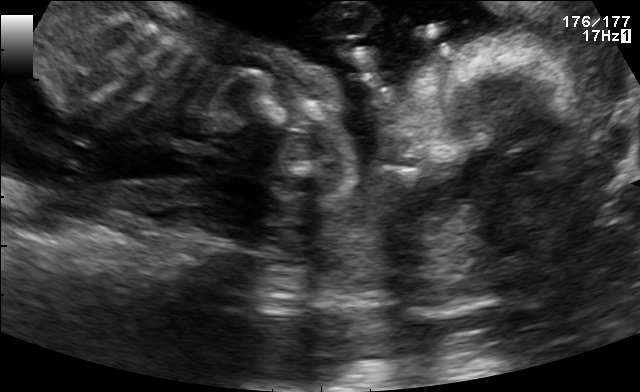
Classify this ultrasound image as one of these — fetal abdomen, fetal brain, fetal femur, fetal thorax, maternal cervix, or other. If it's fetal brain and one of the three standard brain planes (trans-thalamic, trans-cerebellum, trans-ventricular), name which.

Other